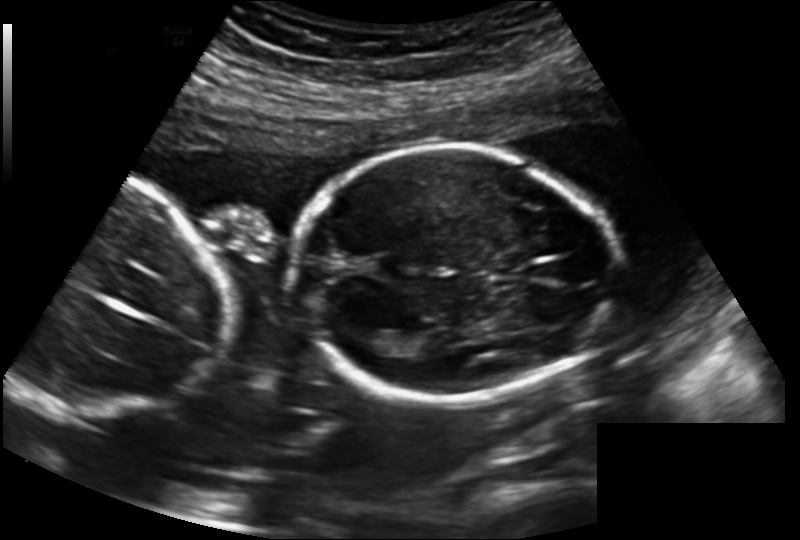
Fetal head ultrasound. Image width: 146.1 mm. Locate the fetal head.

Head: [288,146,617,400]